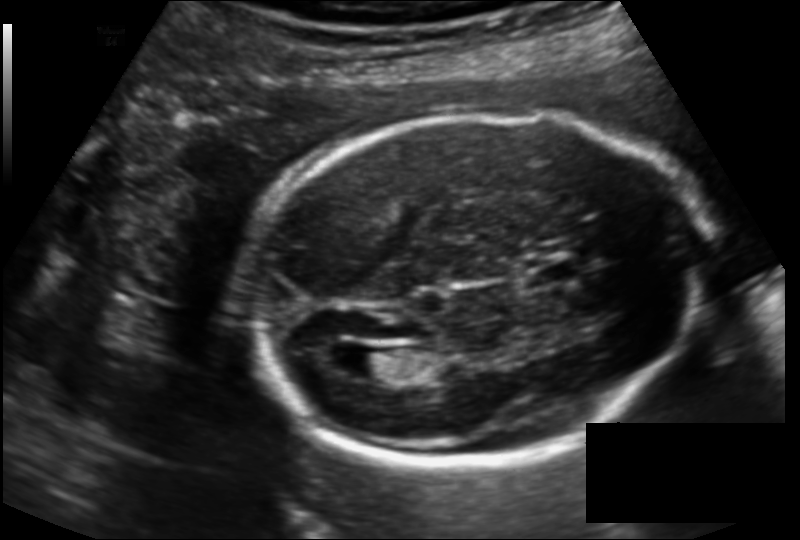
Fetal head ultrasound. Image width: 114.4 mm. Locate the fetal head.

Head: [242,110,708,464]